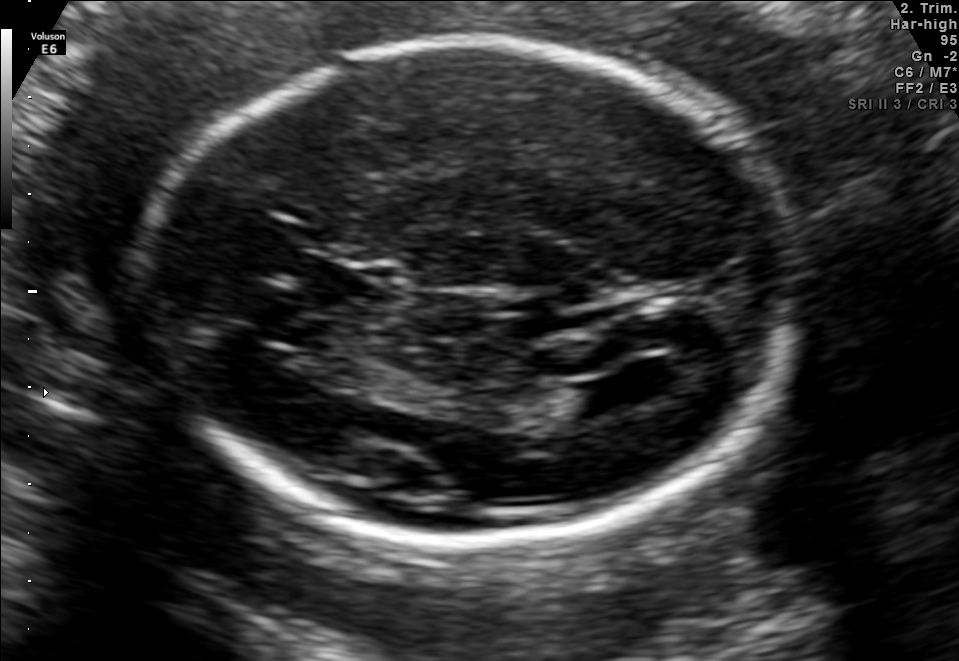
Fetal brain, trans-ventricular plane. Where is the fetal head?

Head bounding box: [123,34,808,549]